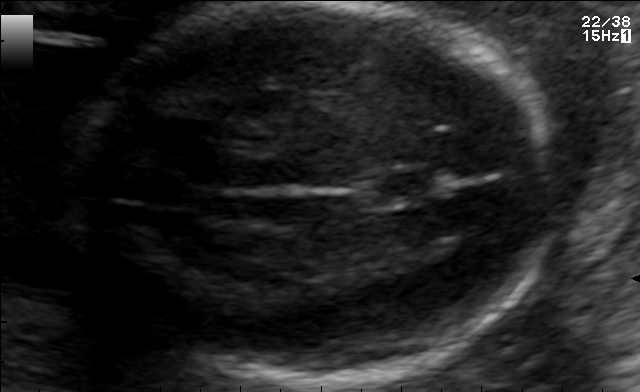
Identify the standard plane in this ultrasound image: fetal abdomen, fetal brain, fetal femur, fetal thorax, maternal cervix, or other. If it's fetal brain and one of the three standard brain planes (trans-thalamic, trans-cerebellum, trans-ventricular), name which.

Fetal brain (trans-thalamic plane)